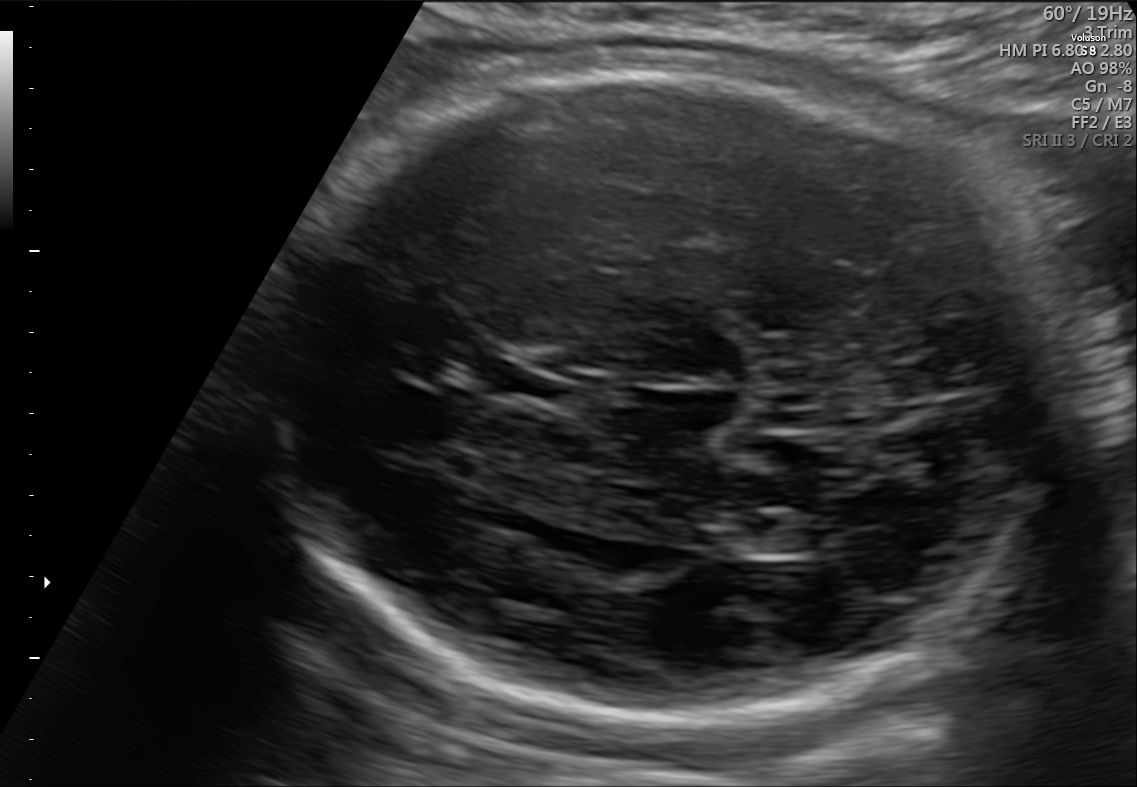
This is a 2D ultrasound frame. Does it show fetal abdomen, fetal brain, fetal femur, fetal thorax, maternal cervix, or other? If it's fetal brain and one of the three standard brain planes (trans-thalamic, trans-cerebellum, trans-ventricular), name which.

Fetal brain (trans-ventricular plane)